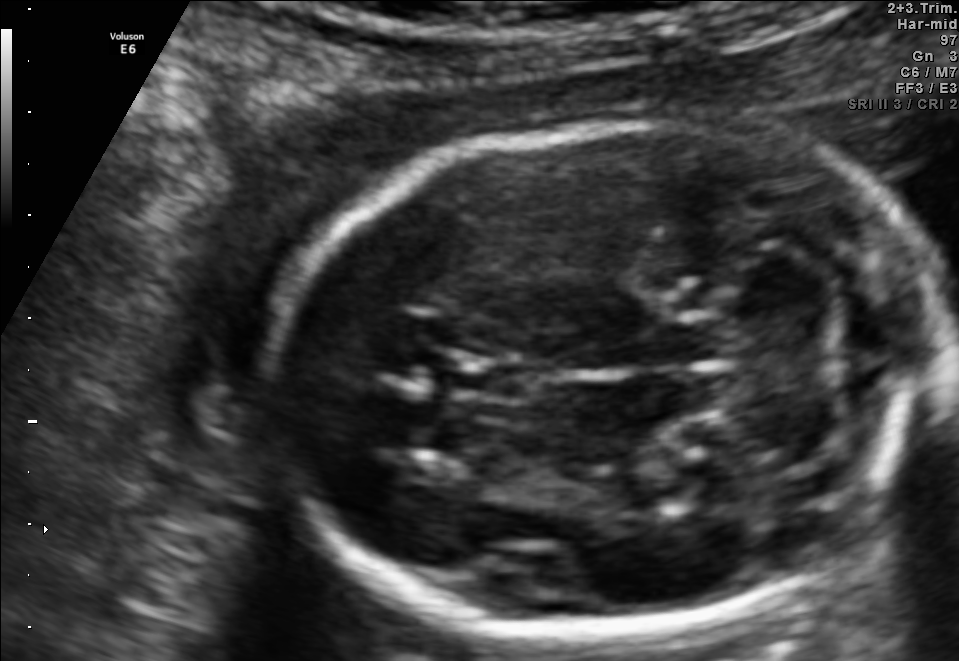
In this fetal brain, trans-cerebellum plane, give the bounding box of the fetal head.

[273,117,946,642]